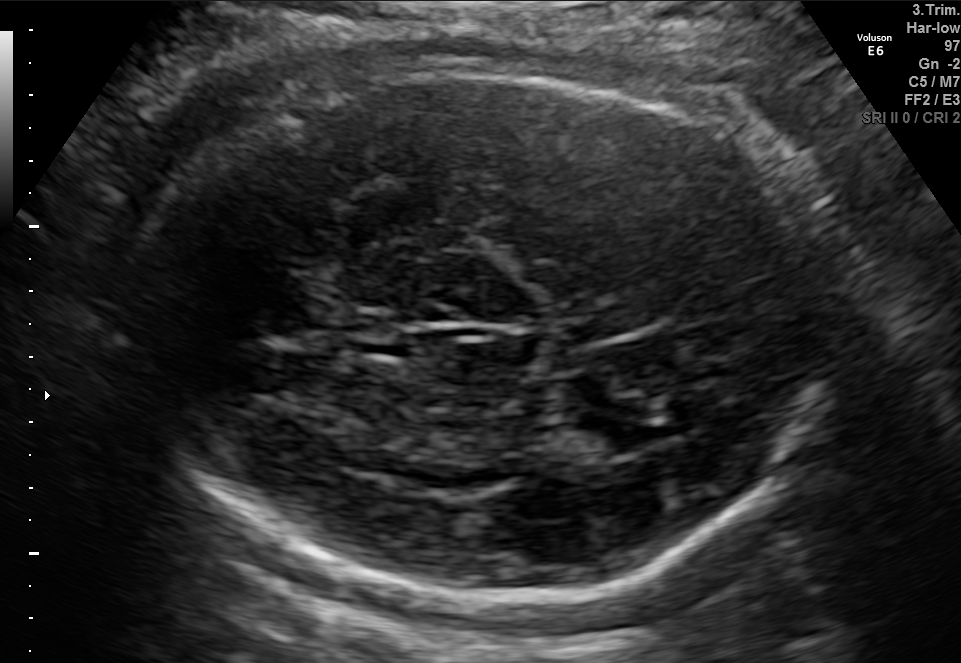
Fetal brain, trans-thalamic plane. Locate the lateral ventricle.

Lateral ventricle: [560,401,662,473]